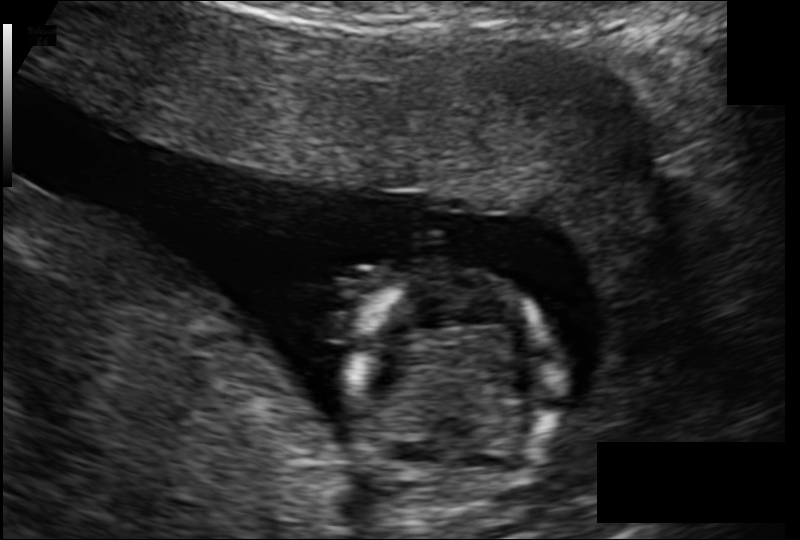
Measure the fetal head circumference shown in this ultrasound image. Image width: 98.6 mm.

Head circumference: 93.3 mm.